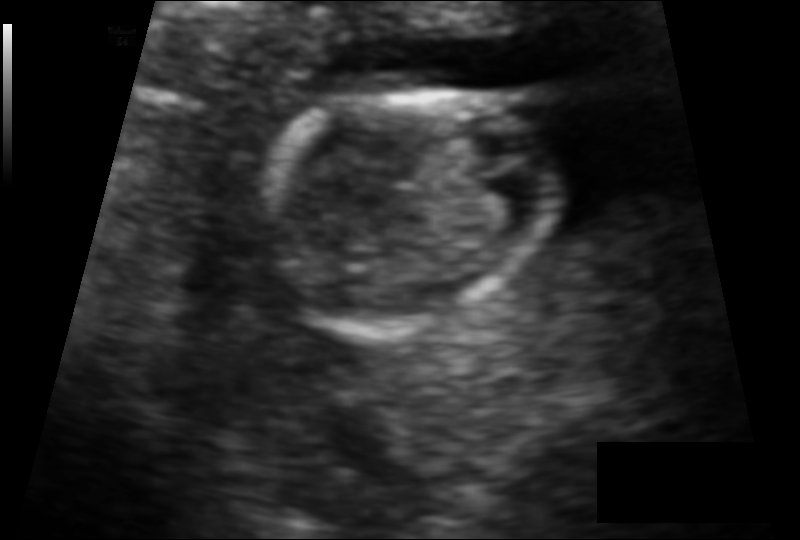
Fetal head ultrasound. Image width: 73.2 mm. Give [x1,y1,x2,y2] bounding boxes for each visible structure among: fetal head, CSP, LV.

Head: [254,91,559,325]